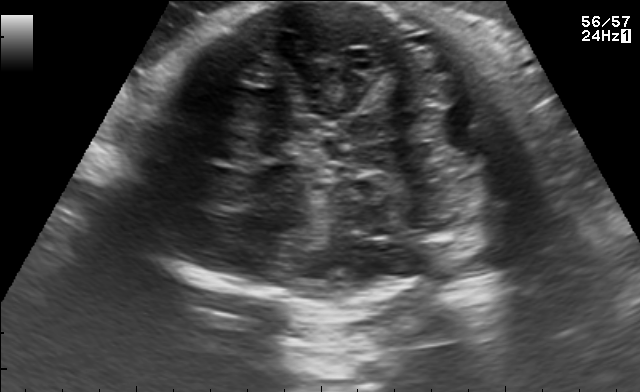
Fetal brain, trans-cerebellum plane. Give [x1,y1,x2,y2] bounding boxes for each visible structure among: fetal head, CSP, LV.

Head: [116,2,561,304]